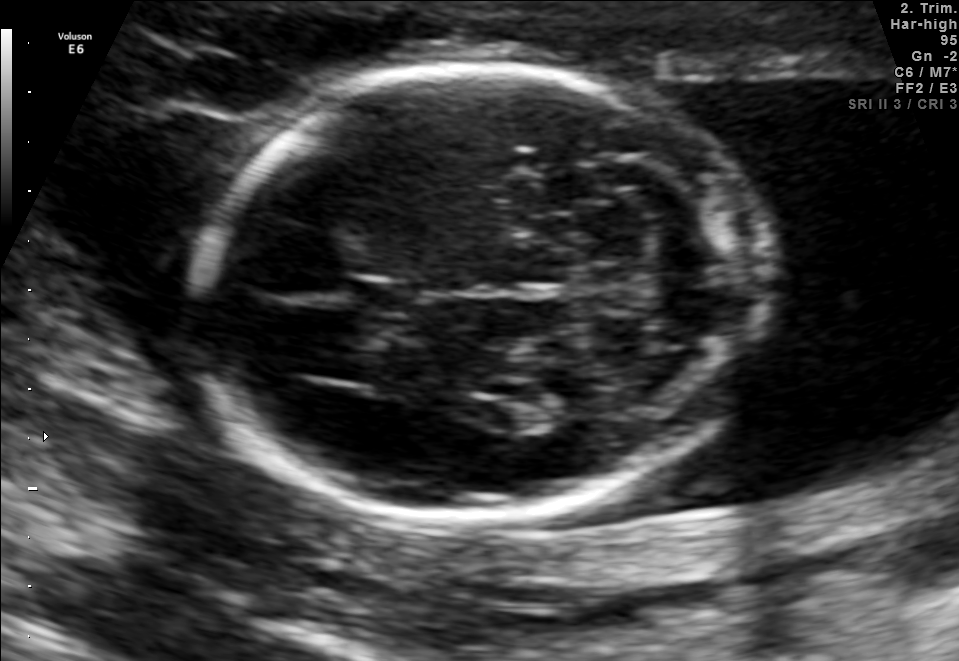
Fetal brain, trans-cerebellum plane. Give [x1,y1,x2,y2] bounding boxes for each visible structure among: fetal head, CSP, LV.

Head: [197,67,772,514]
CSP: [355,277,412,317]